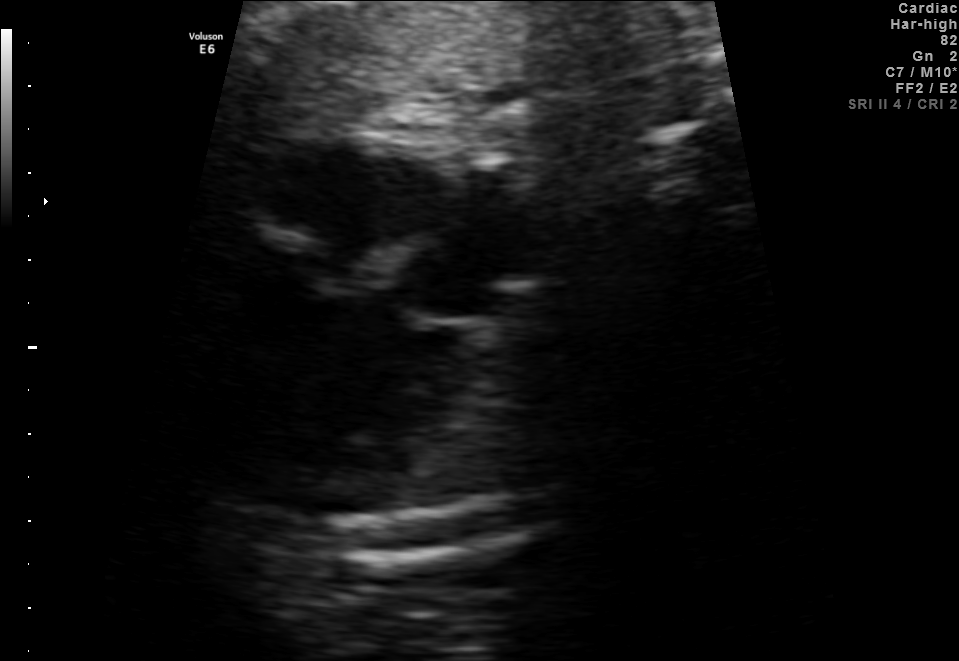
Identify the standard plane in this ultrasound image: fetal abdomen, fetal brain, fetal femur, fetal thorax, maternal cervix, or other. If it's fetal brain and one of the three standard brain planes (trans-thalamic, trans-cerebellum, trans-ventricular), name which.

Fetal thorax